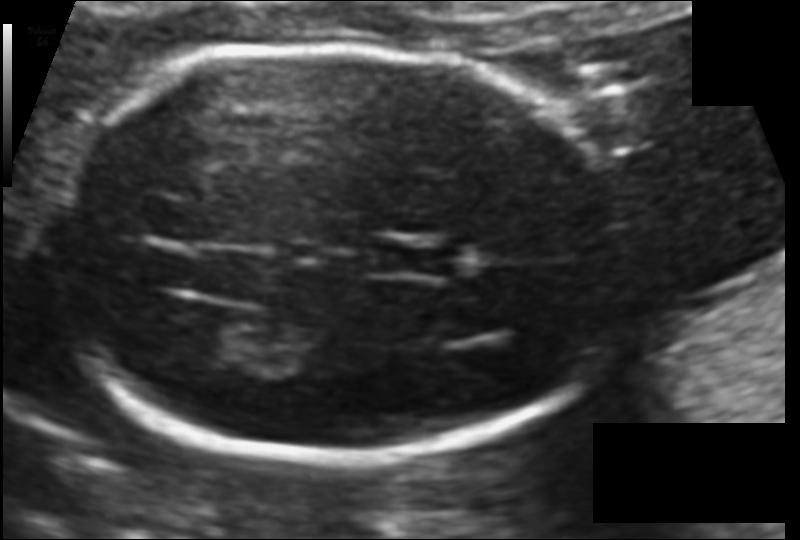
In this fetal head ultrasound, give the bounding box of the lateral ventricle. Image width: 78.8 mm.

[165,307,254,367]